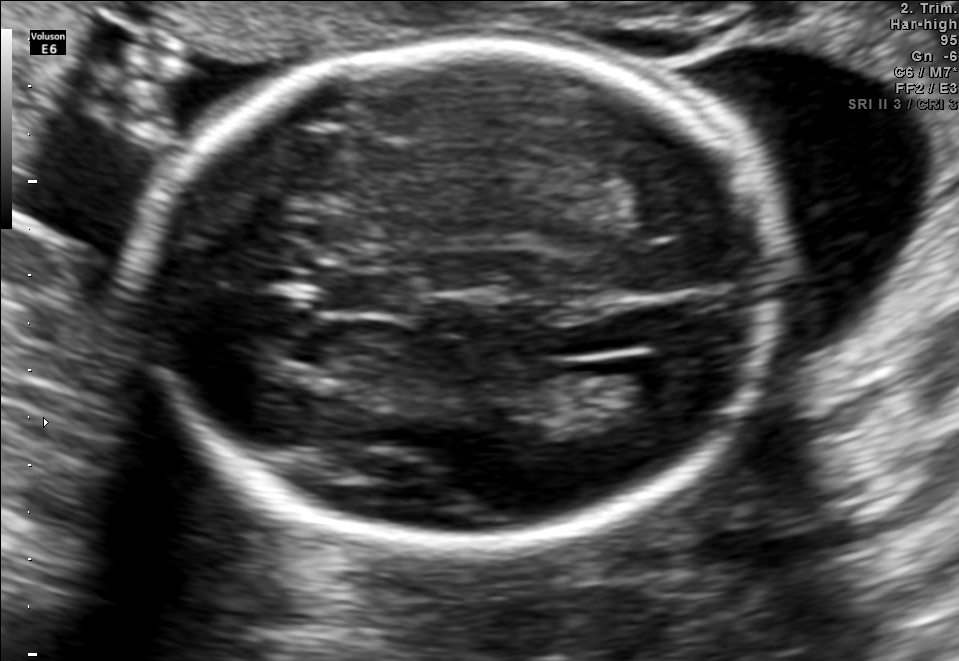
Fetal brain, trans-ventricular plane. Locate the cavum septum pellucidum.

CSP: [322,269,414,317]